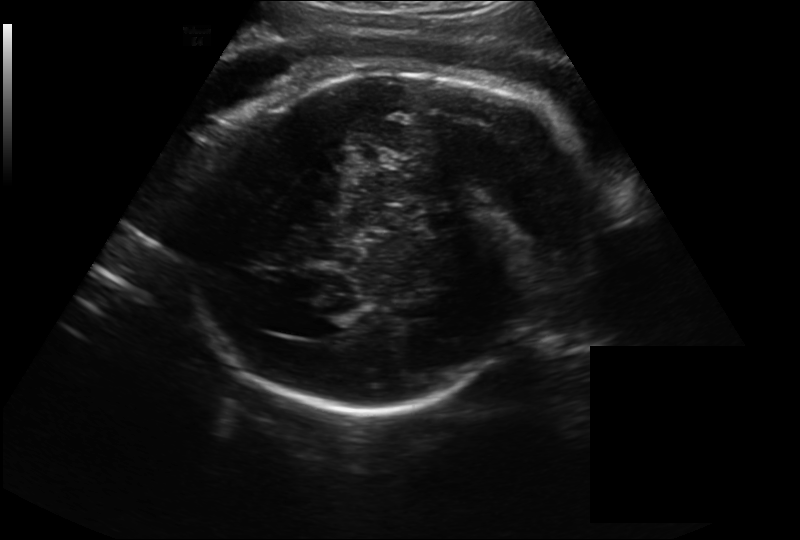
What is the fetal head circumference? Image width is 209.3 mm.

312.5 mm